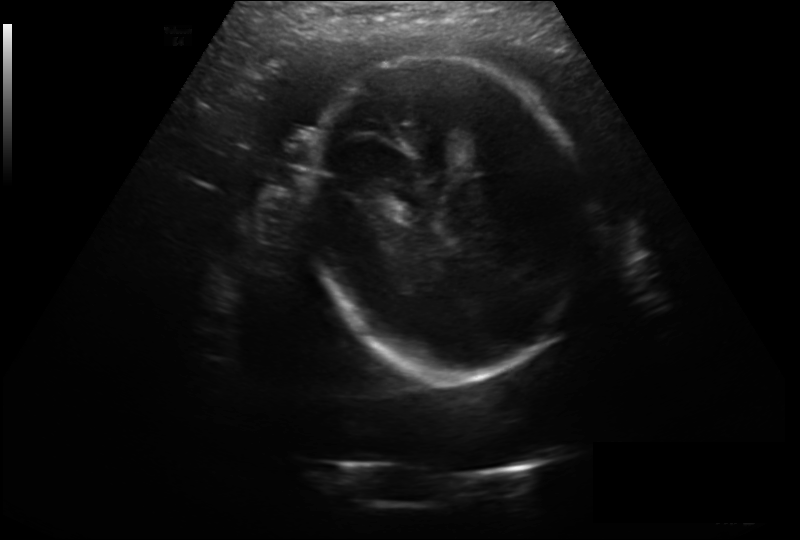
Estimate the fetal head circumference from this 2D ultrasound.

Head circumference: 234.6 mm (image width 197.0 mm).